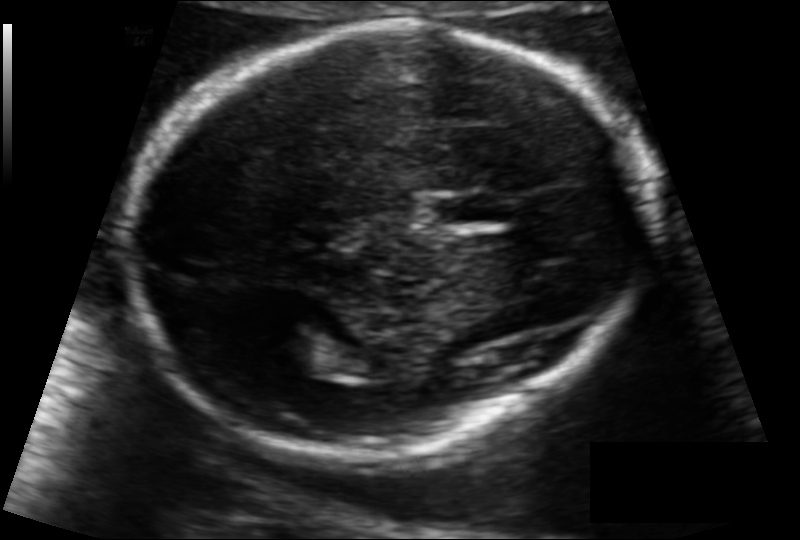
What is the fetal head circumference? Image width is 88.7 mm.

172.6 mm